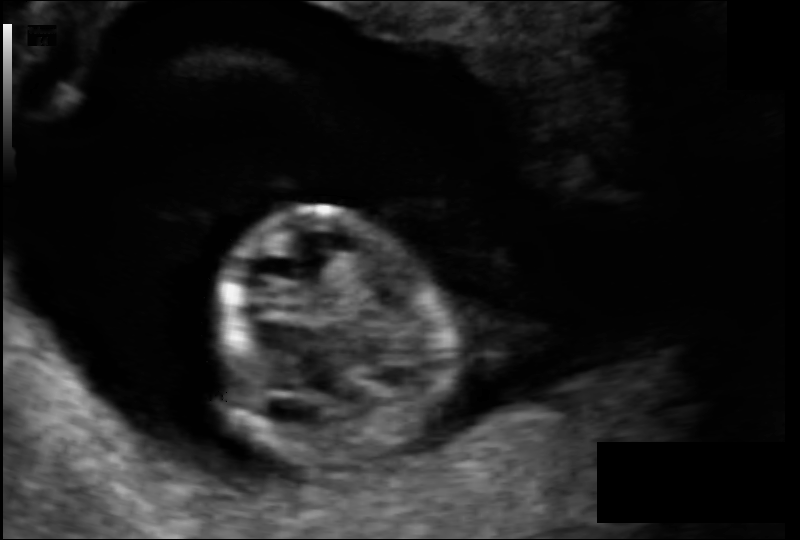
Fetal head ultrasound. Image width: 78.9 mm. Give [x1,y1,x2,y2] bounding boxes for each visible structure among: fetal head, CSP, LV.

Head: [213,208,450,465]